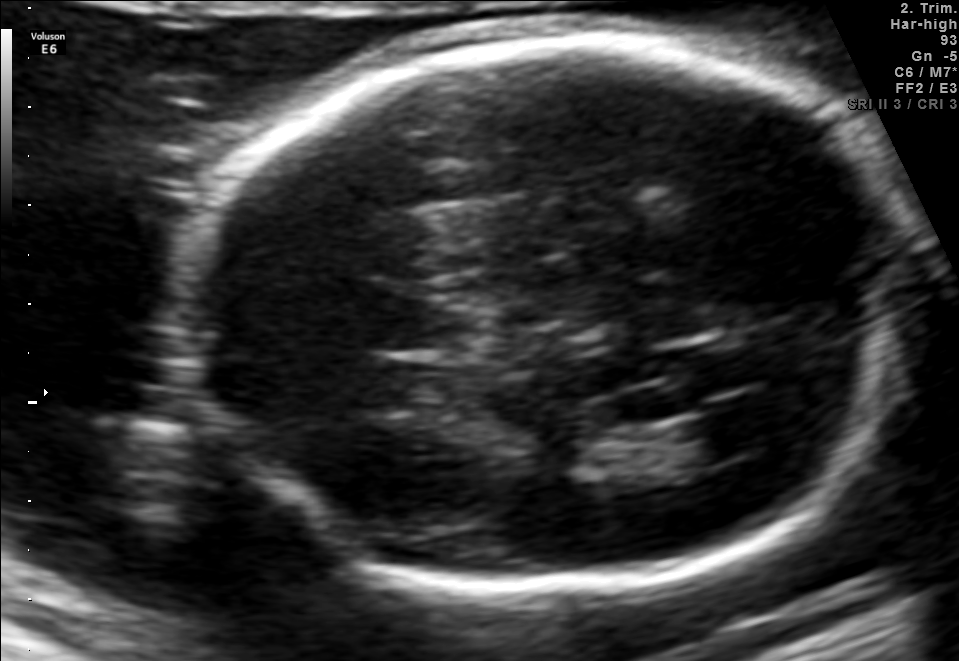
In this fetal brain, trans-ventricular plane, give bounding boxes for the head outline, cavum septum pellucidum (CSP), and lateral ventricle (LV), where visible.

Head: [159,31,932,606]
CSP: [366,293,485,359]
Lateral ventricle: [670,390,788,476]